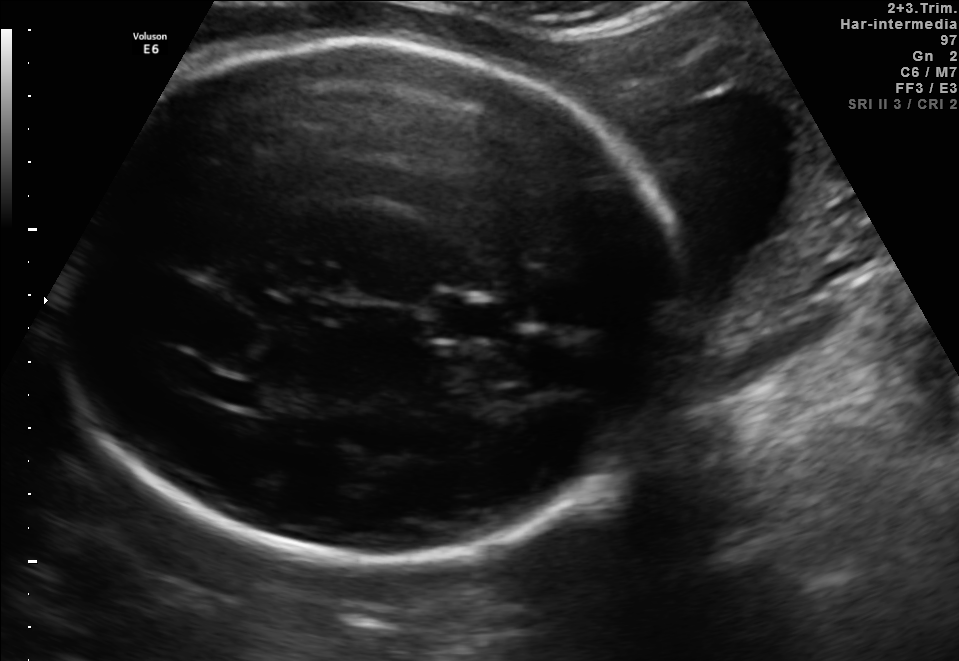
In this fetal brain, trans-thalamic plane, give the bounding box of the fetal head.

[48,42,695,557]